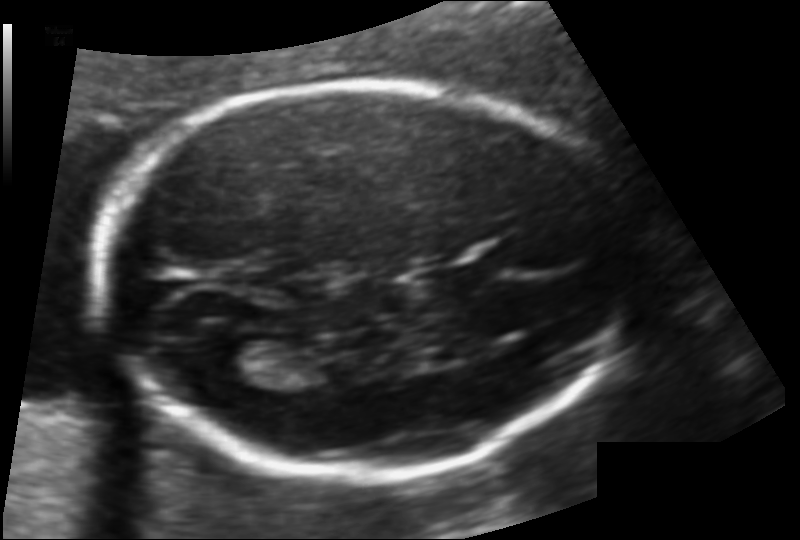
From this fetal ultrasound, estimate the head circumference (image width 93.3 mm).

Head circumference: 177.9 mm.